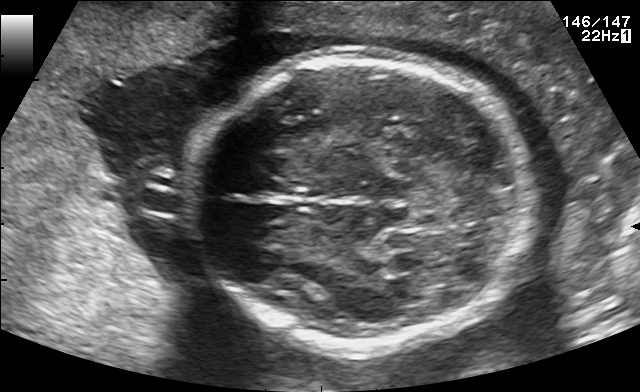
Fetal brain, trans-thalamic plane. Give [x1,y1,x2,y2] bounding boxes for each visible structure among: fetal head, CSP, LV.

Head: [184,59,533,348]